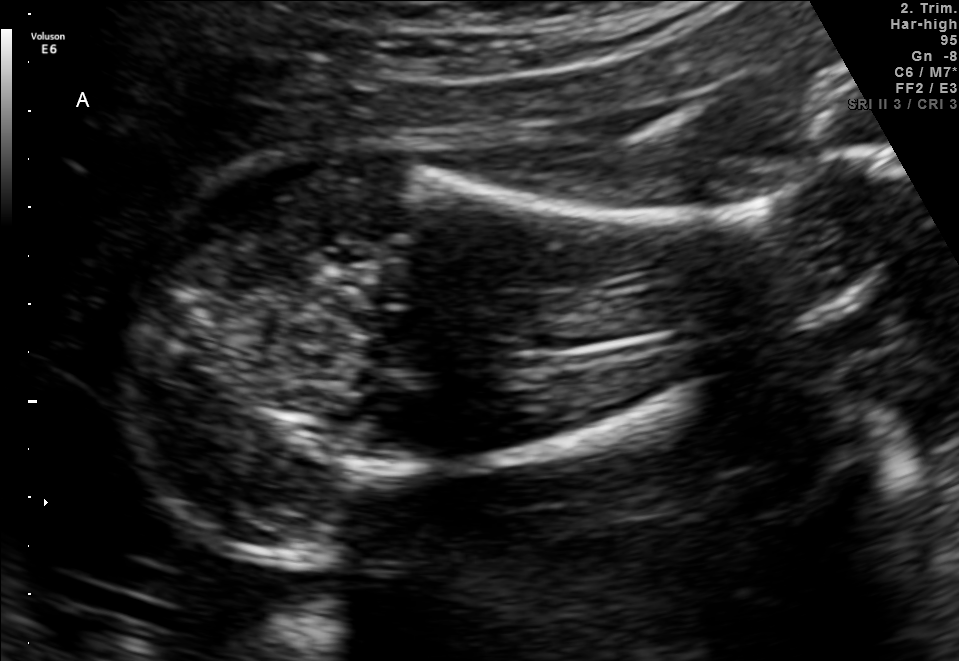
This is a 2D ultrasound frame. Does it show fetal abdomen, fetal brain, fetal femur, fetal thorax, maternal cervix, or other? If it's fetal brain and one of the three standard brain planes (trans-thalamic, trans-cerebellum, trans-ventricular), name which.

Fetal femur